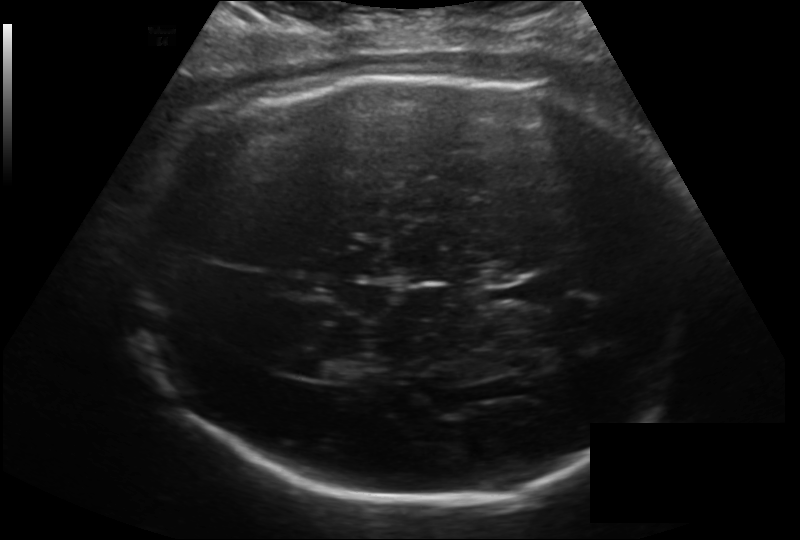
In this fetal head ultrasound, give the bounding box of the fetal head. Image width: 154.4 mm.

[126,75,707,502]